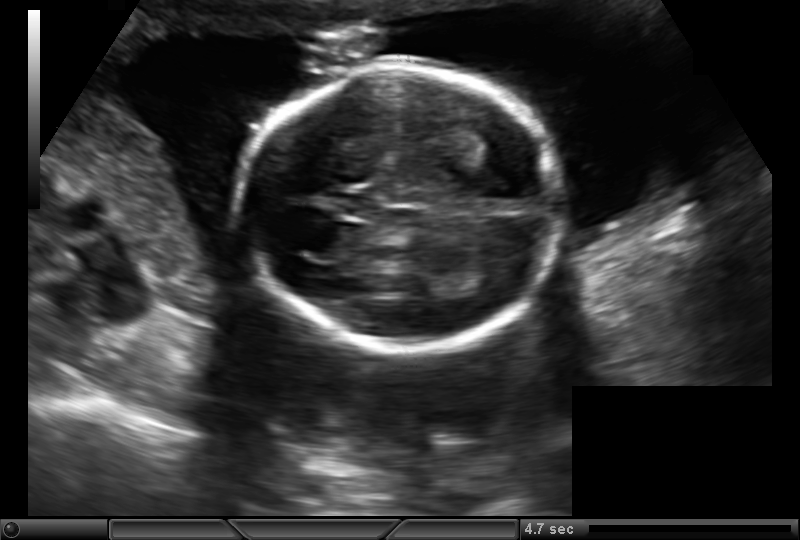
In this fetal head ultrasound, give the bounding box of the fetal head. Image width: 129.0 mm.

[241,65,557,350]